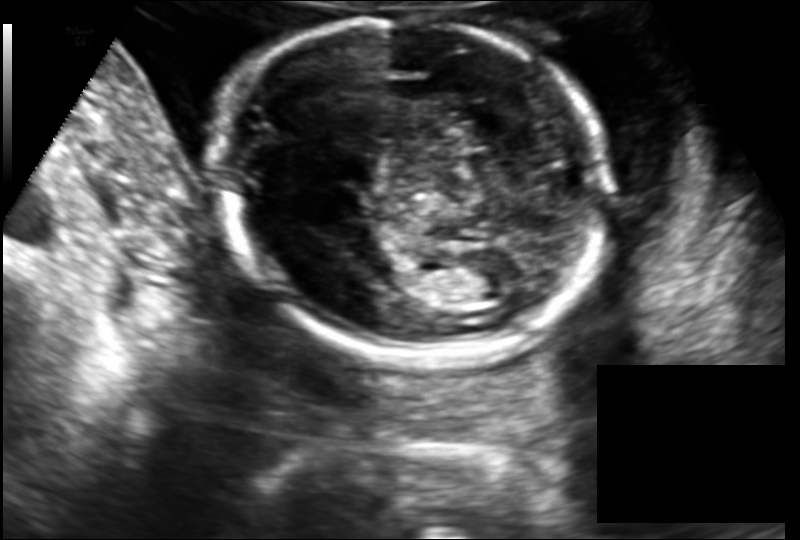
From this fetal ultrasound, estimate the head circumference (image width 119.1 mm).

Head circumference: 175.4 mm.